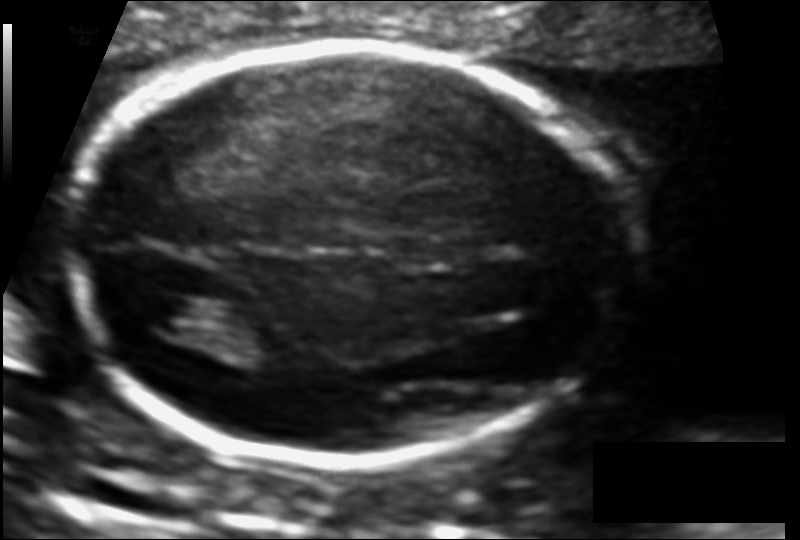
What is the fetal head circumference? Image width is 88.9 mm.

178.2 mm